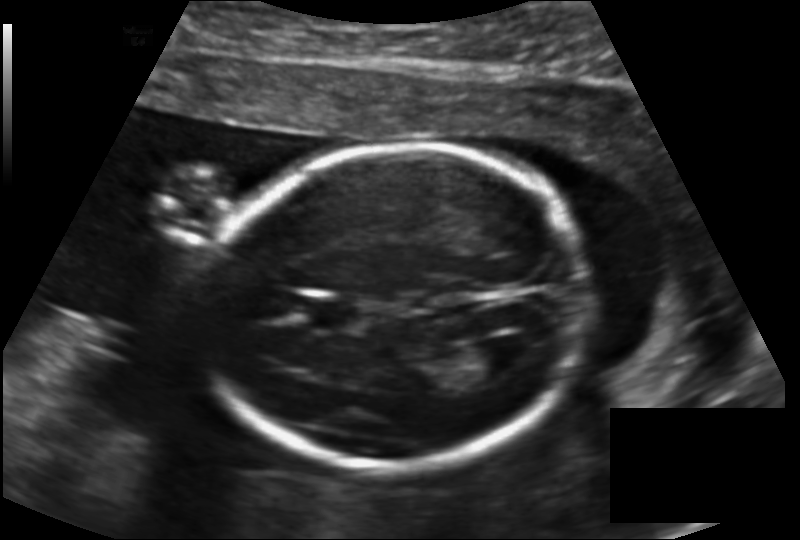
Estimate the fetal head circumference from this 2D ultrasound.

Head circumference: 169.7 mm (image width 117.6 mm).